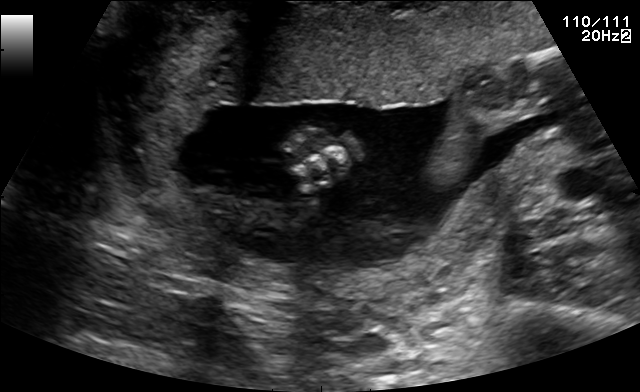
Which standard ultrasound plane is shown: fetal abdomen, fetal brain, fetal femur, fetal thorax, maternal cervix, or other? If it's fetal brain and one of the three standard brain planes (trans-thalamic, trans-cerebellum, trans-ventricular), name which.

Other